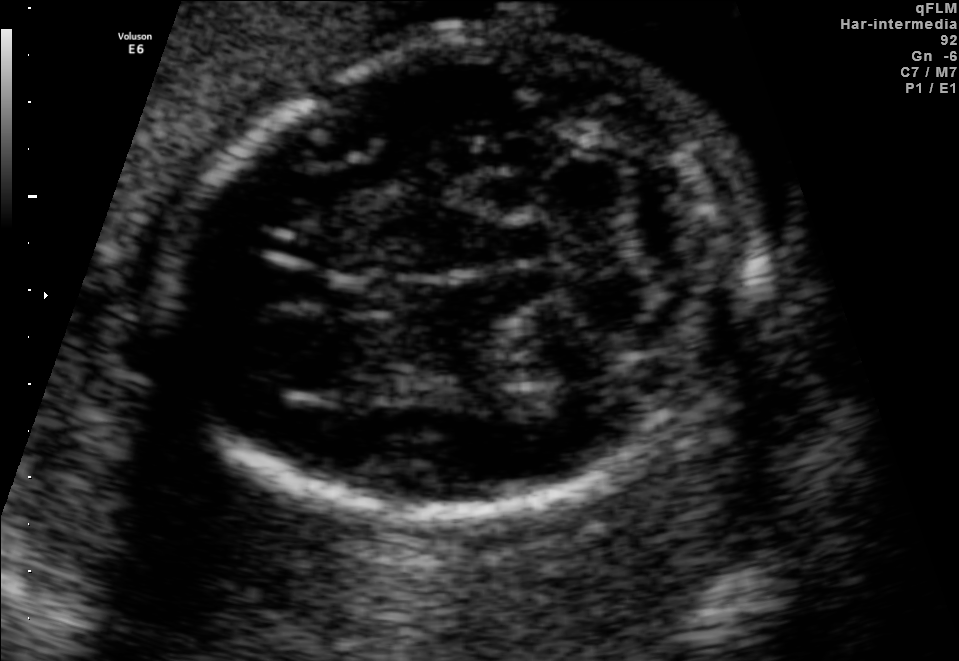
This is a 2D ultrasound frame. Does it show fetal abdomen, fetal brain, fetal femur, fetal thorax, maternal cervix, or other? If it's fetal brain and one of the three standard brain planes (trans-thalamic, trans-cerebellum, trans-ventricular), name which.

Fetal brain (trans-cerebellum plane)